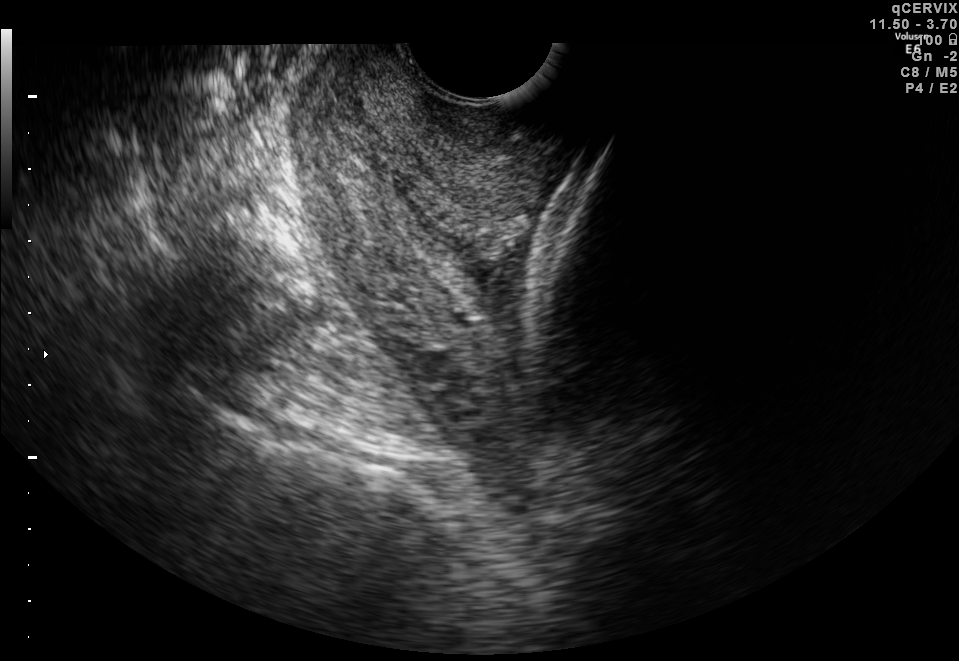
Which standard ultrasound plane is shown: fetal abdomen, fetal brain, fetal femur, fetal thorax, maternal cervix, or other? If it's fetal brain and one of the three standard brain planes (trans-thalamic, trans-cerebellum, trans-ventricular), name which.

Maternal cervix